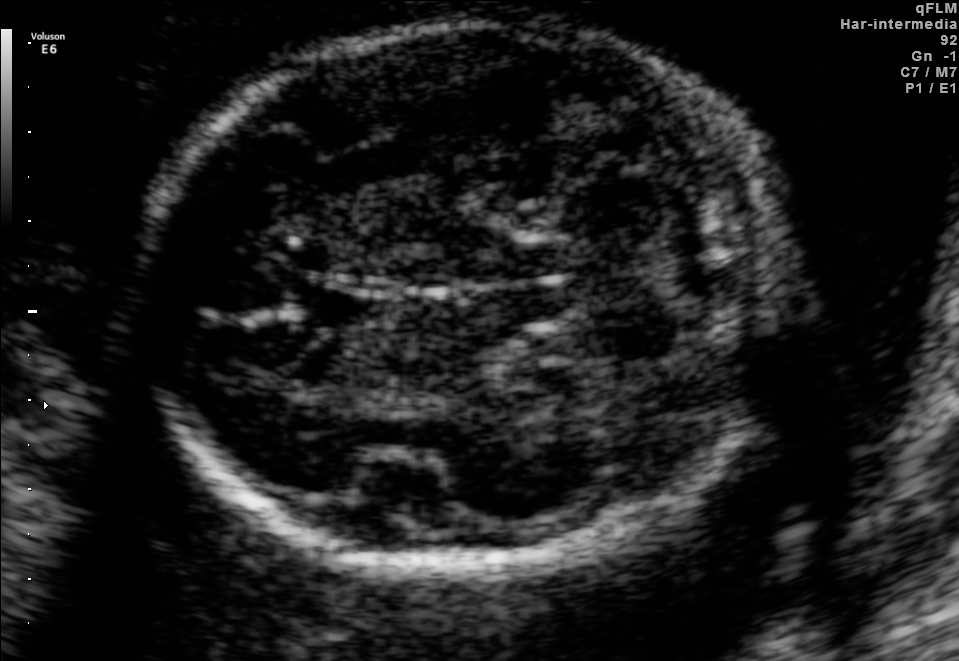
Fetal brain, trans-cerebellum plane. Where is the cavum septum pellucidum?

CSP bounding box: [289,284,390,333]